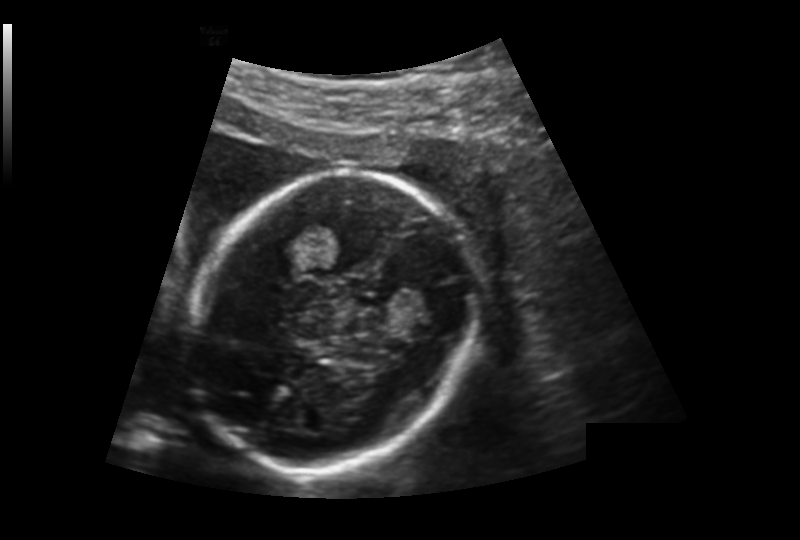
Measure the fetal head circumference shown in this ultrasound image. Image width: 140.4 mm.

Head circumference: 165.7 mm.